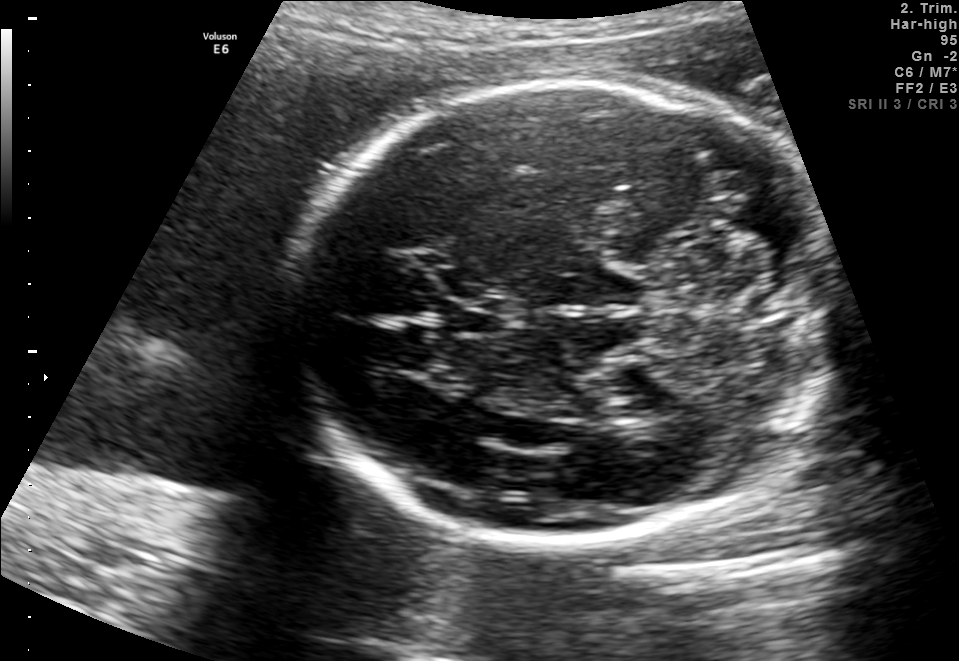
Fetal brain, trans-cerebellum plane. Locate the fetal head and, if visible, the cavum septum pellucidum (CSP) and lateral ventricle (LV). Give bounding boxes as [x1,y1,x2,y2].

Head: [296,83,835,546]
CSP: [447,298,508,335]